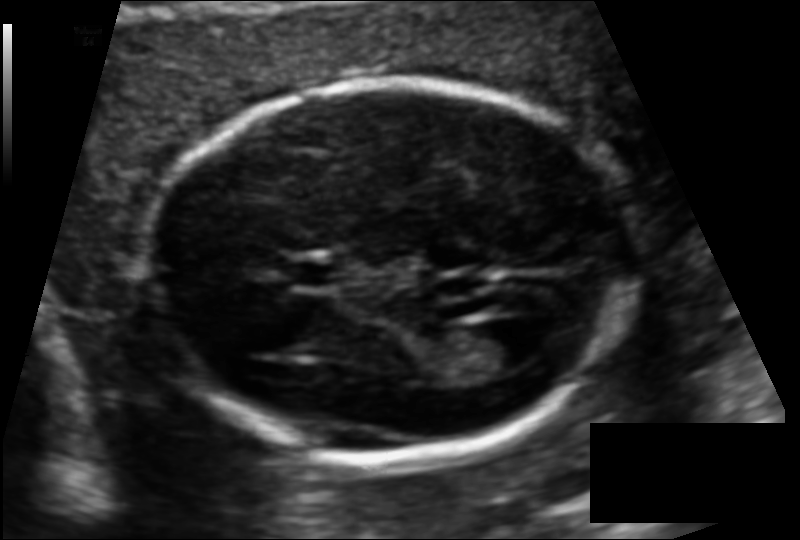
In this fetal head ultrasound, give the bounding box of the fetal head. Image width: 88.0 mm.

[148,79,631,457]